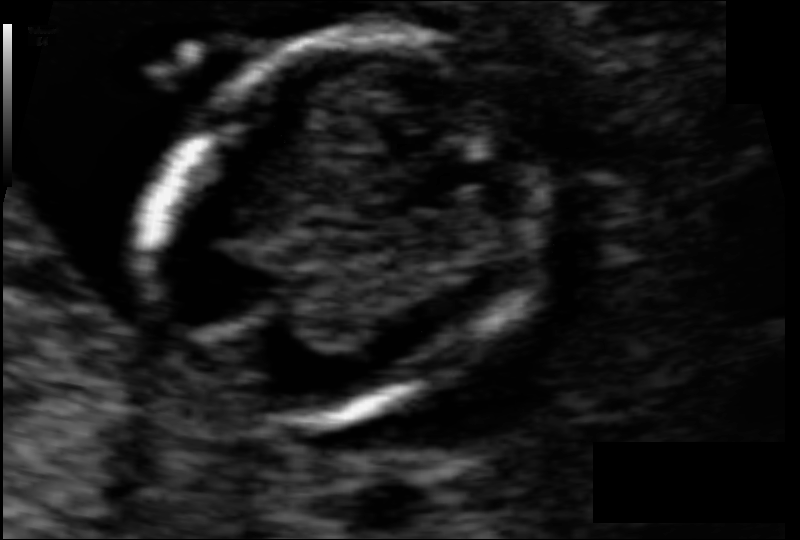
Measure the fetal head circumference shown in this ultrasound image. Image width: 48.5 mm.

Head circumference: 79.0 mm.